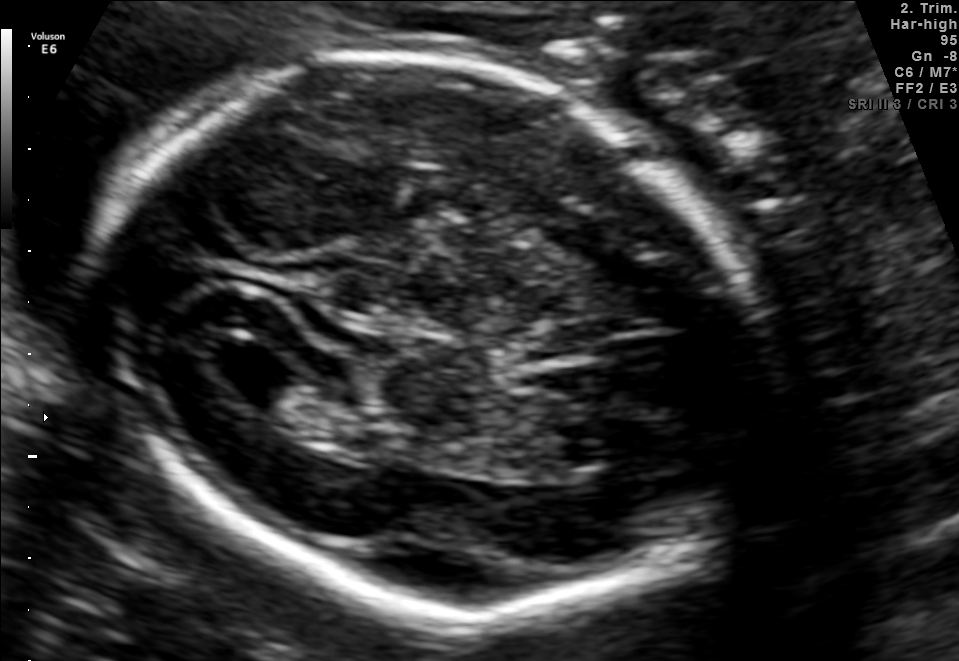
In this fetal brain, trans-ventricular plane, give the bounding box of the fetal head.

[71,37,788,634]